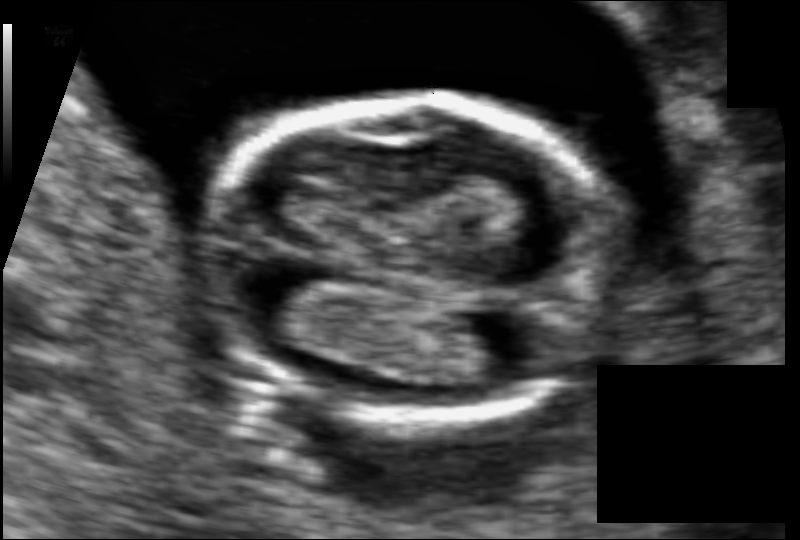
Measure the fetal head circumference shown in this ultrasound image. Image width: 59.9 mm.

Head circumference: 88.8 mm.